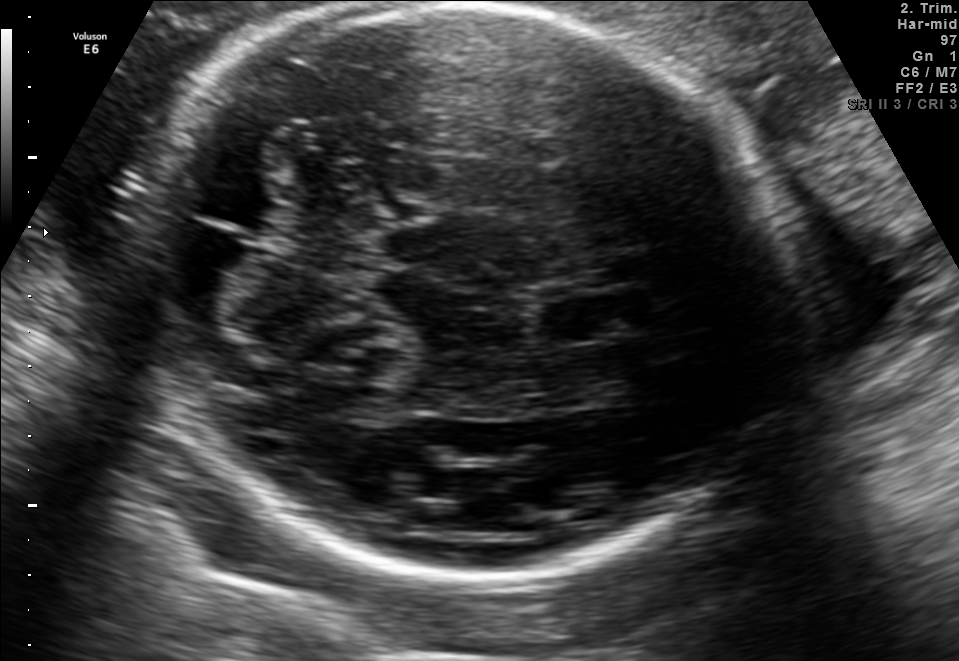
Identify the standard plane in this ultrasound image: fetal abdomen, fetal brain, fetal femur, fetal thorax, maternal cervix, or other. If it's fetal brain and one of the three standard brain planes (trans-thalamic, trans-cerebellum, trans-ventricular), name which.

Fetal brain (trans-cerebellum plane)